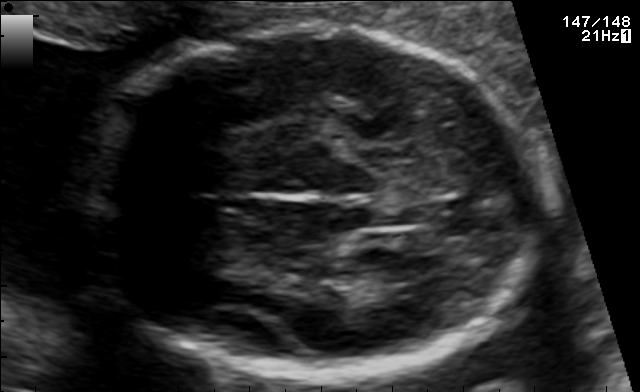
In this fetal brain, trans-thalamic plane, give the bounding box of the fetal head.

[77,24,541,379]